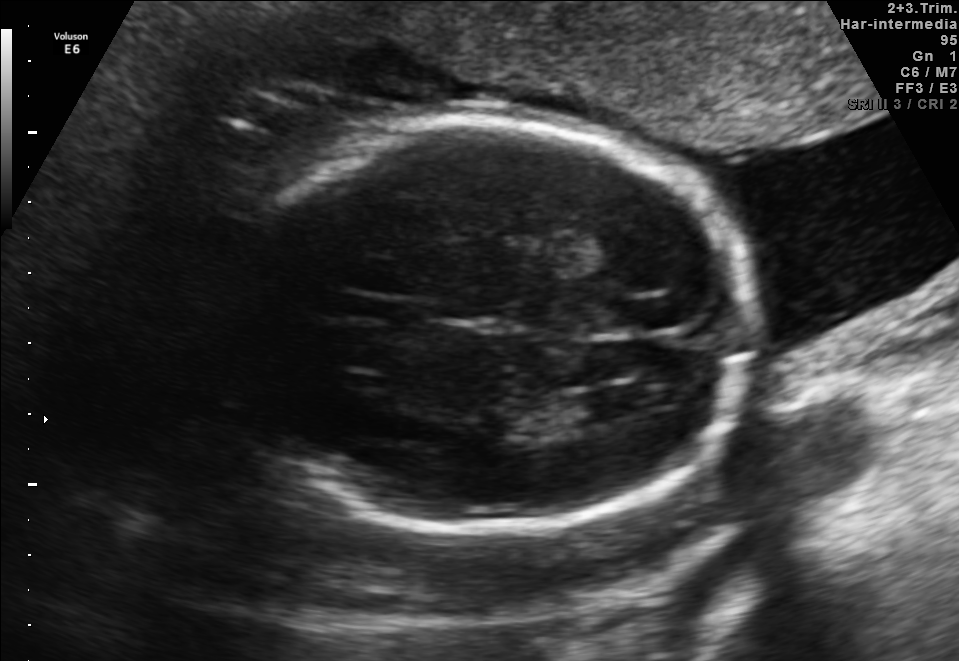
Fetal brain, trans-ventricular plane. Where is the cavum septum pellucidum?

CSP bounding box: [352,297,409,324]